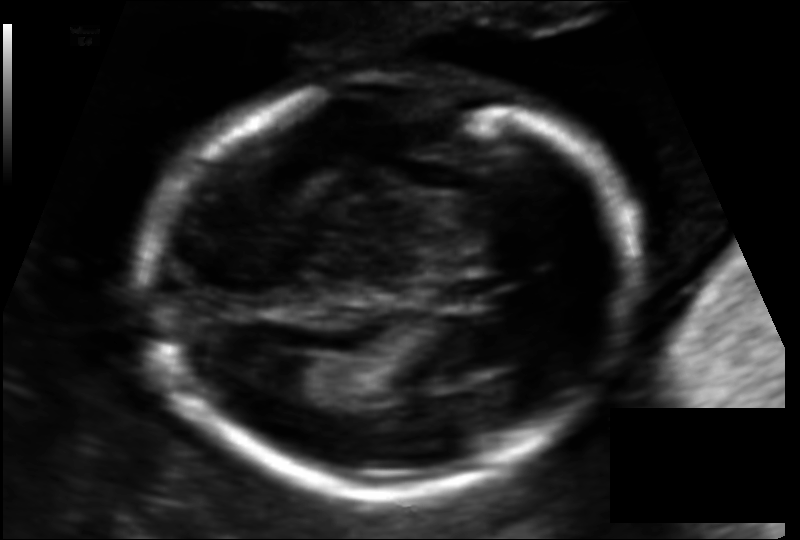
In this fetal head ultrasound, give the bounding box of the cavum septum pellucidum. Image width: 92.3 mm.

[430,272,504,314]